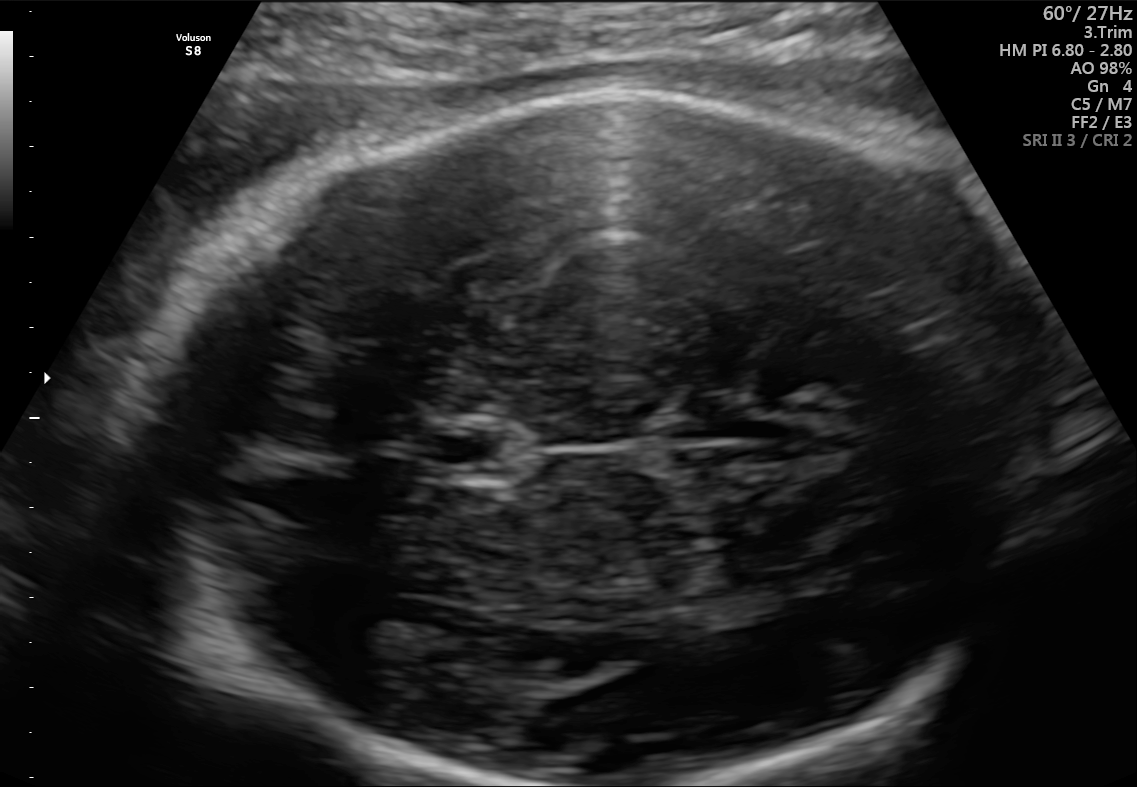
In this fetal brain, trans-thalamic plane, give the bounding box of the fetal head.

[124,88,1069,785]